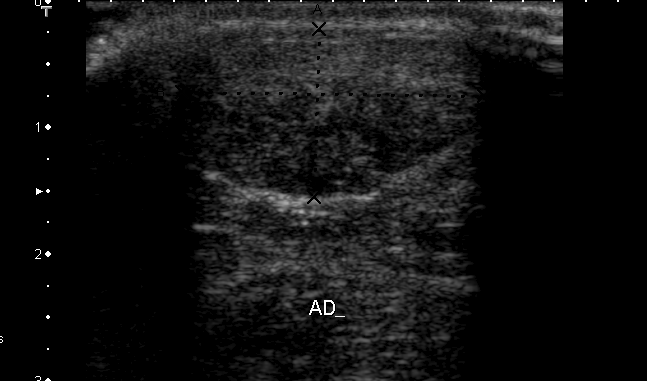
Classify this ultrasound image as one of these — fetal abdomen, fetal brain, fetal femur, fetal thorax, maternal cervix, or other. If it's fetal brain and one of the three standard brain planes (trans-thalamic, trans-cerebellum, trans-ventricular), name which.

Other